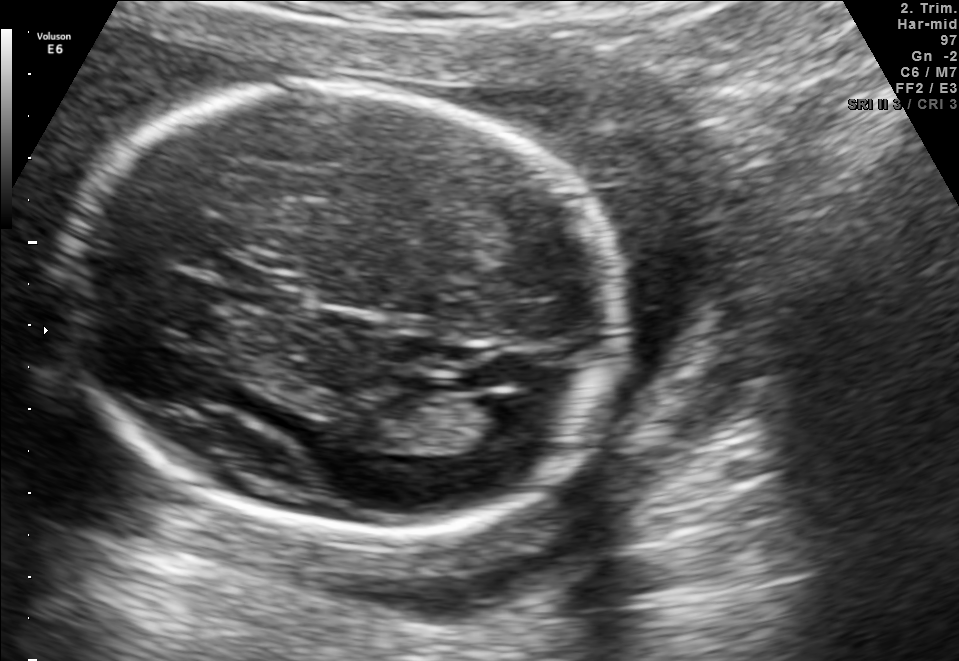
Fetal brain, trans-ventricular plane. Where is the fetal head?

Head bounding box: [50,75,633,540]